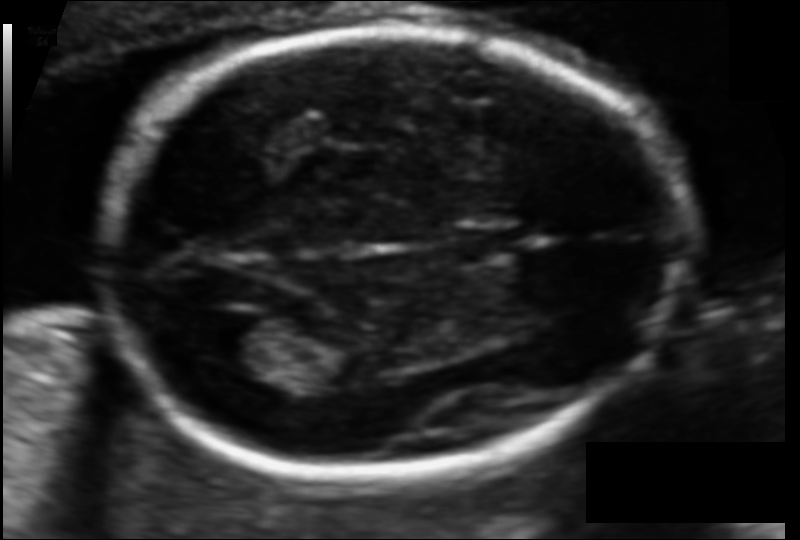
What is the fetal head circumference? Image width is 77.8 mm.

163.9 mm